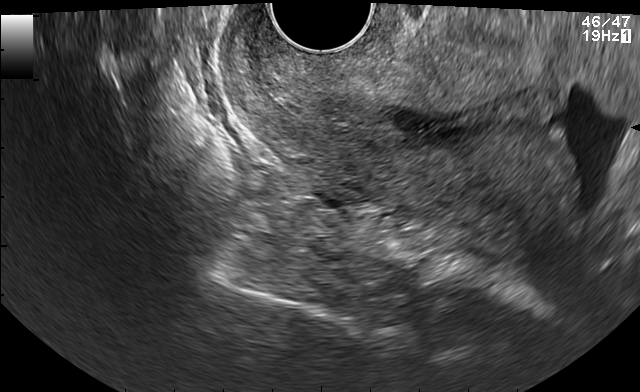
Which standard ultrasound plane is shown: fetal abdomen, fetal brain, fetal femur, fetal thorax, maternal cervix, or other? If it's fetal brain and one of the three standard brain planes (trans-thalamic, trans-cerebellum, trans-ventricular), name which.

Maternal cervix